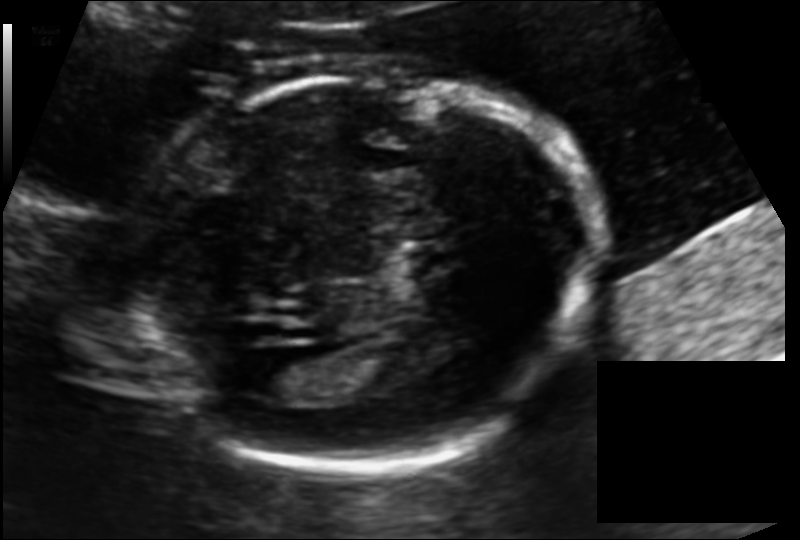
In this fetal head ultrasound, give the bounding box of the lateral ventricle. Image width: 99.9 mm.

[258,358,323,397]